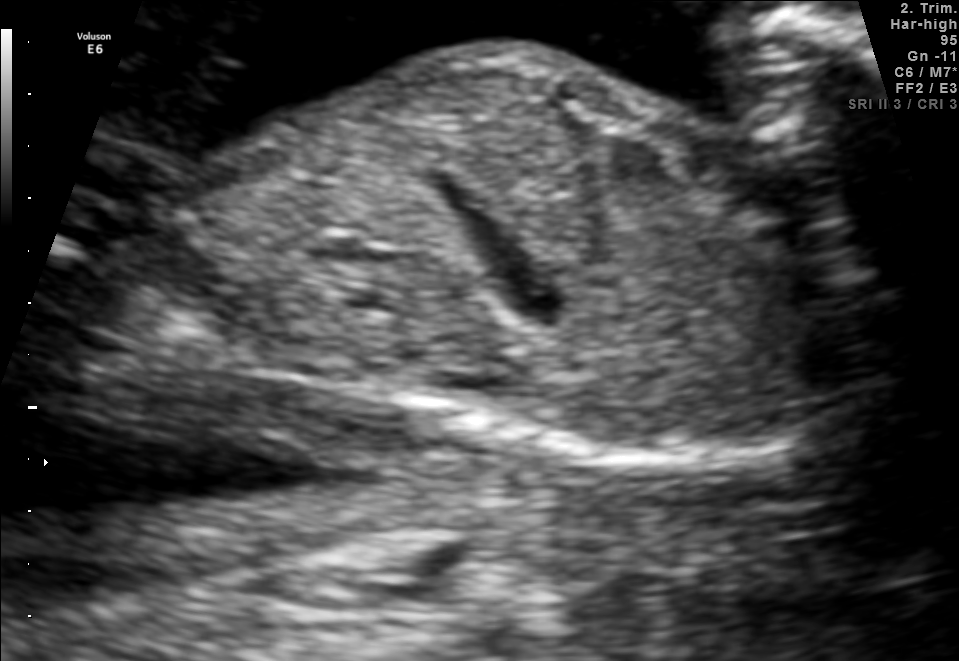
Classify this ultrasound image as one of these — fetal abdomen, fetal brain, fetal femur, fetal thorax, maternal cervix, or other. If it's fetal brain and one of the three standard brain planes (trans-thalamic, trans-cerebellum, trans-ventricular), name which.

Other